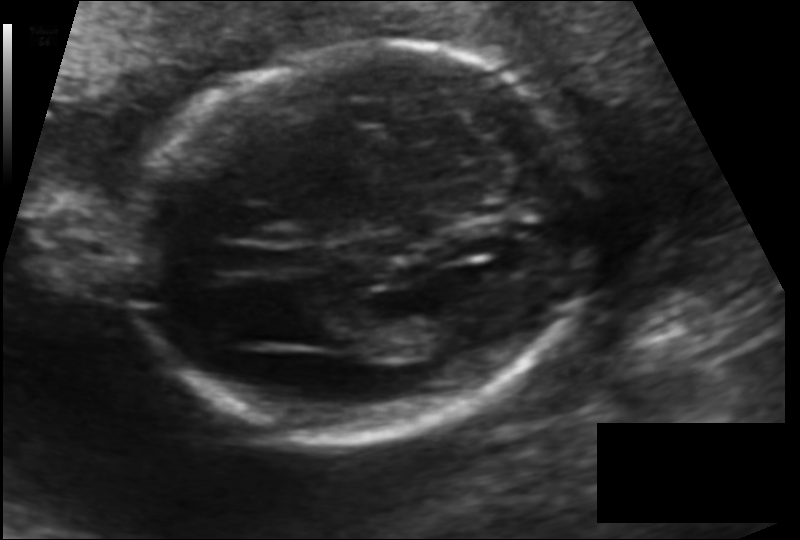
Fetal head ultrasound. Image width: 96.4 mm. Locate the fetal head and, if visible, the cavum septum pellucidum (CSP) and lateral ventricle (LV). Give bounding boxes as [x1,y1,x2,y2].

Head: [132,44,590,434]